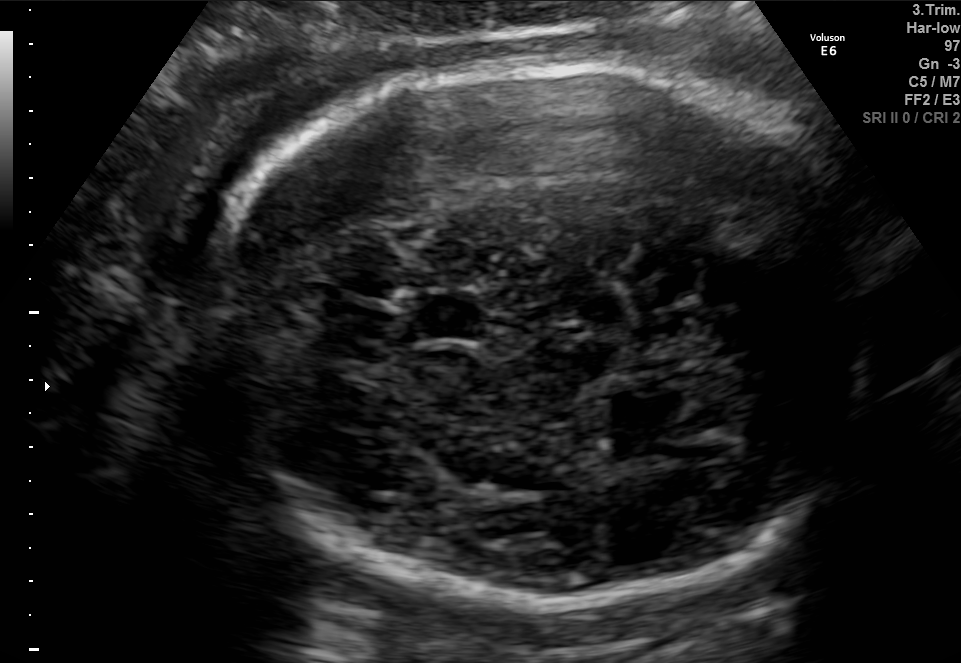
In this fetal brain, trans-thalamic plane, give bounding boxes for the head outline, cavum septum pellucidum (CSP), and lateral ventricle (LV), where visible.

Head: [191,61,894,594]
CSP: [412,293,489,343]